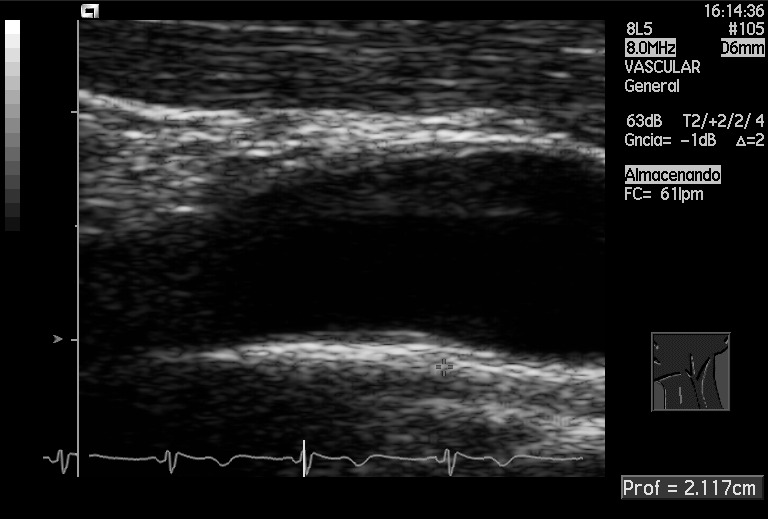
Classify this ultrasound image as one of these — fetal abdomen, fetal brain, fetal femur, fetal thorax, maternal cervix, or other. If it's fetal brain and one of the three standard brain planes (trans-thalamic, trans-cerebellum, trans-ventricular), name which.

Other